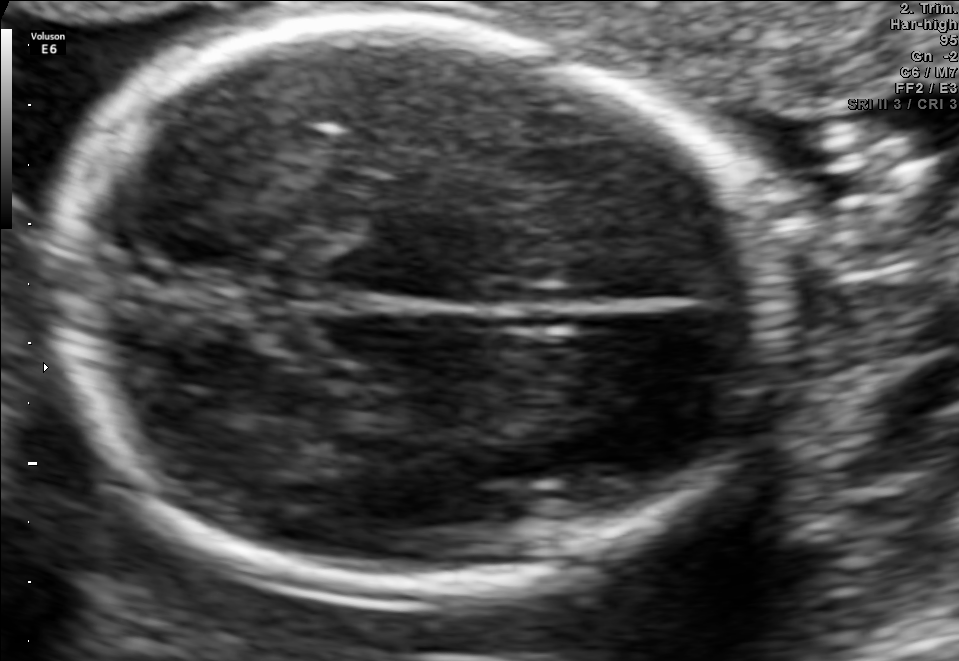
Fetal brain, trans-thalamic plane. Locate the fetal head.

Head: [52,23,759,586]